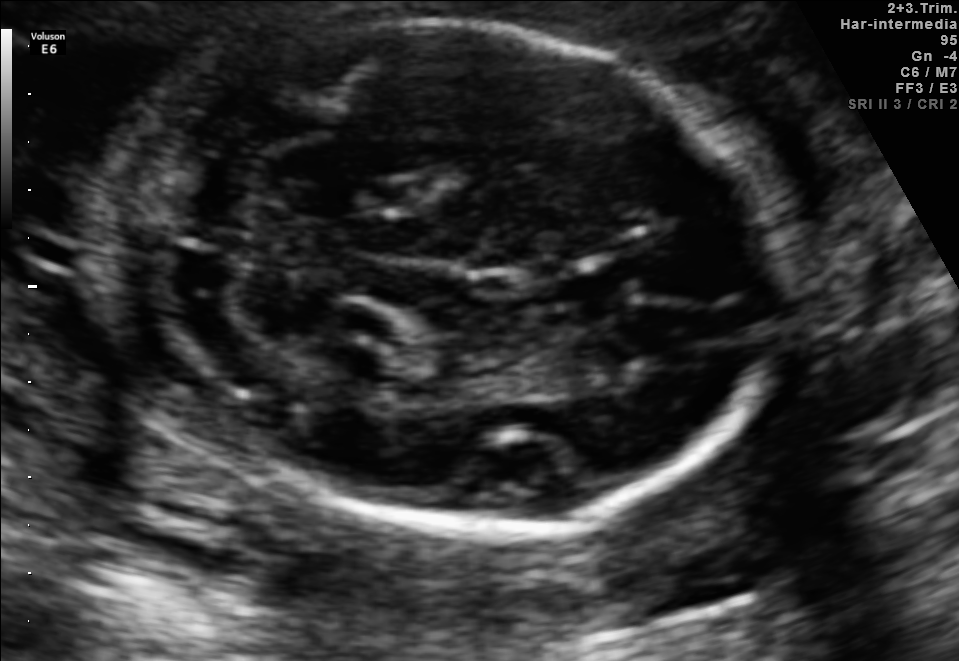
In this fetal brain, trans-cerebellum plane, give the bounding box of the fetal head.

[89,19,788,534]